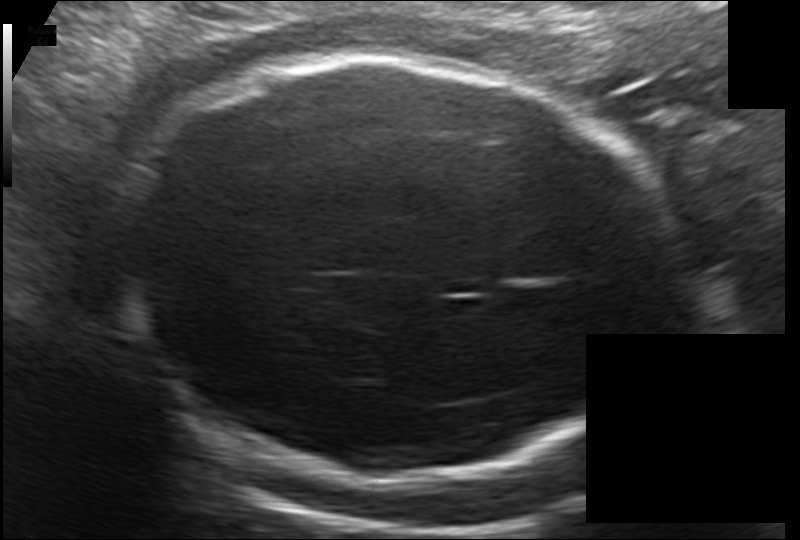
Estimate the fetal head circumference from this 2D ultrasound. Image width: 138.0 mm.

Head circumference: 272.7 mm.